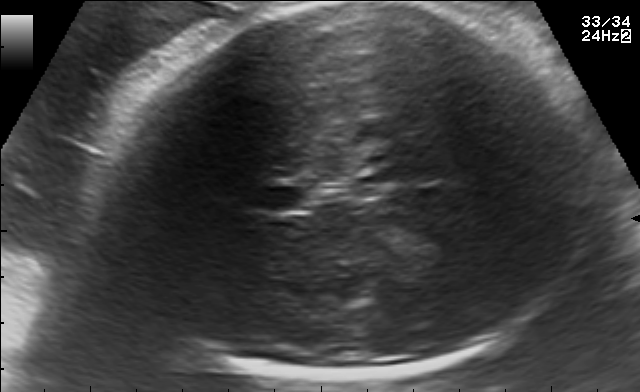
Fetal brain, trans-thalamic plane. Locate the fetal head.

Head: [106,3,589,381]